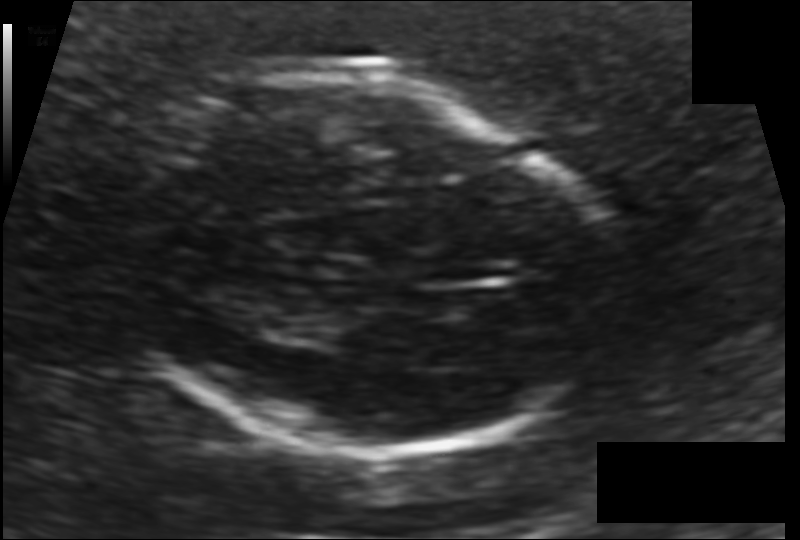
From this fetal ultrasound, estimate the head circumference (image width 105.5 mm).

Head circumference: 180.0 mm.